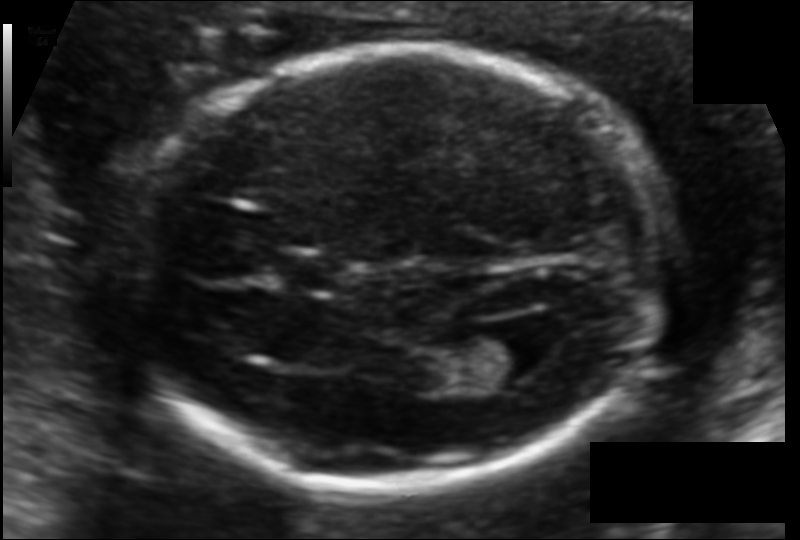
From this fetal ultrasound, estimate the head circumference (image width 86.5 mm).

Head circumference: 168.9 mm.